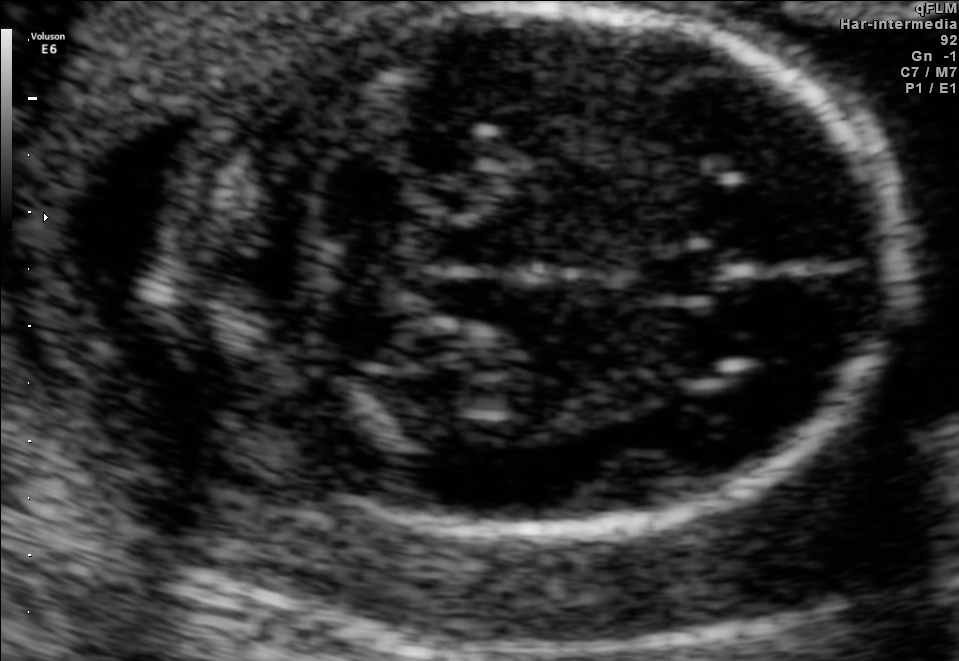
In this fetal brain, trans-cerebellum plane, give the bounding box of the cavum septum pellucidum.

[628,243,722,309]